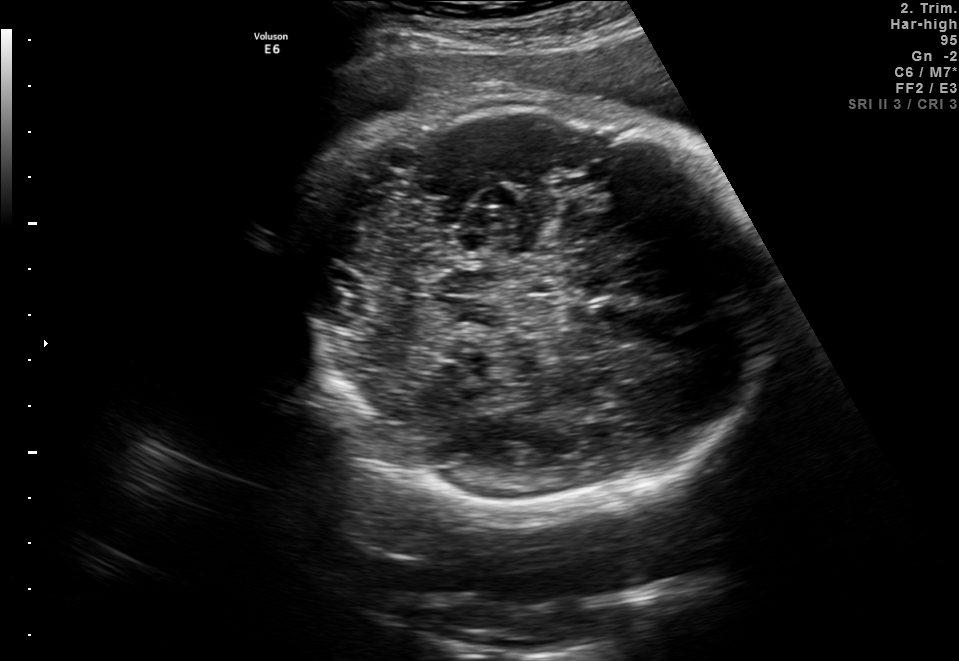
Fetal brain, trans-thalamic plane. Give [x1,y1,x2,y2] bounding boxes for each visible structure among: fetal head, CSP, LV.

Head: [300,100,771,517]